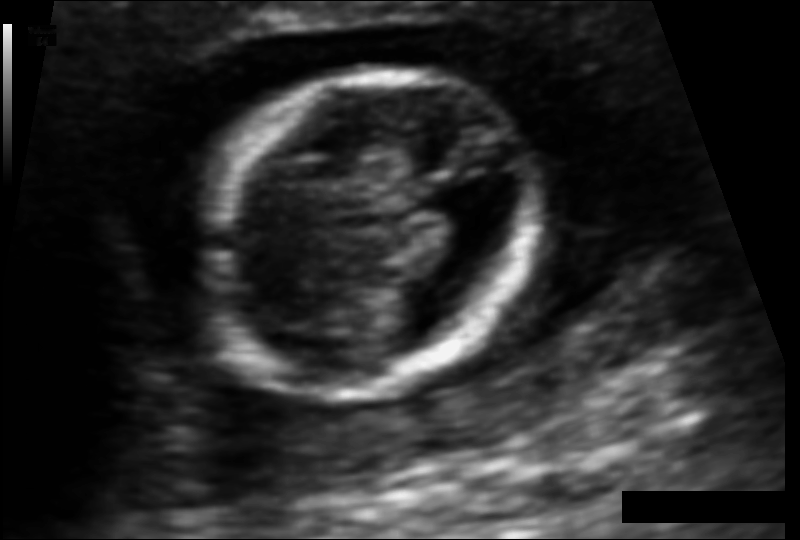
From this fetal ultrasound, estimate the head circumference (image width 73.5 mm).

Head circumference: 98.7 mm.